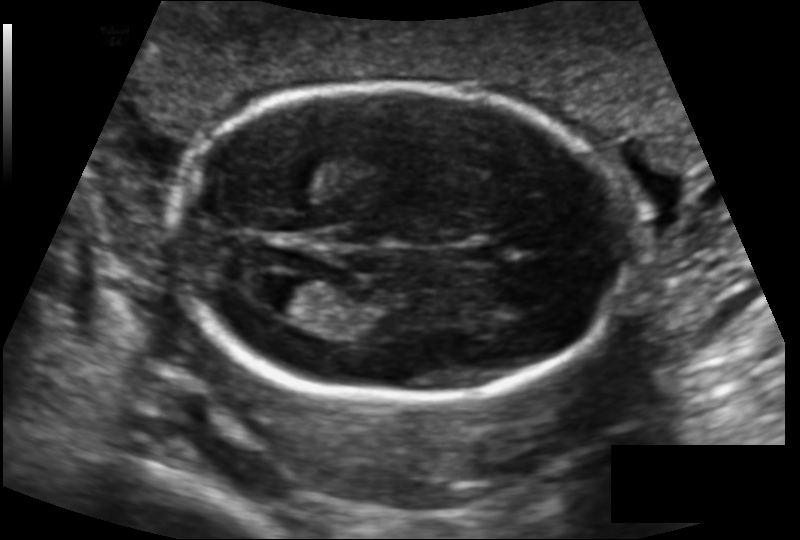
Estimate the fetal head circumference from this 2D ultrasound.

Head circumference: 165.4 mm (image width 104.8 mm).